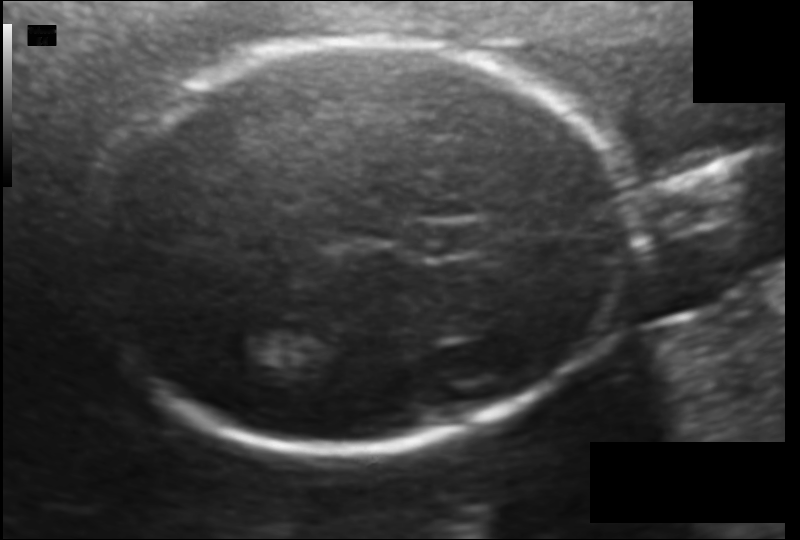
Fetal head ultrasound. Image width: 90.8 mm. Where is the lateral ventricle?

Lateral ventricle bounding box: [226,329,295,368]